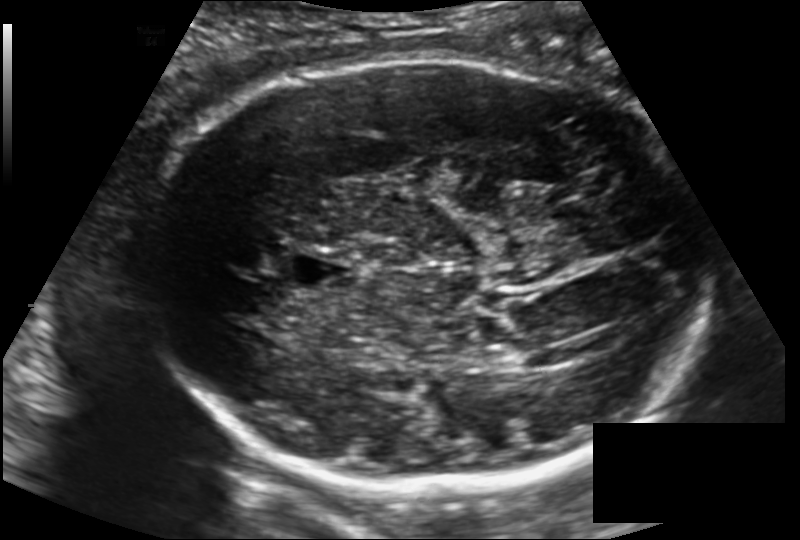
In this fetal head ultrasound, give bounding boxes for the head outline, cavum septum pellucidum (CSP), and lateral ventricle (LV), where visible. Image width: 136.5 mm.

Head: [137,59,710,486]
CSP: [284,249,360,296]
Lateral ventricle: [494,338,546,370]